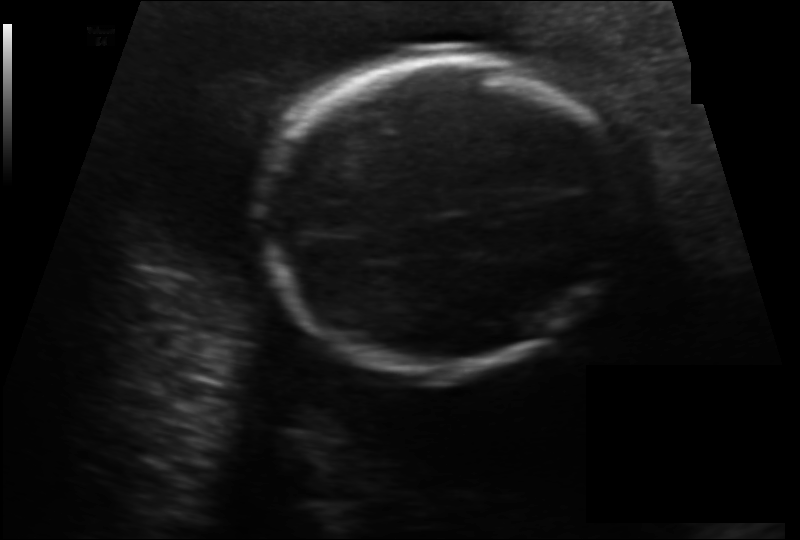
Fetal head ultrasound. Image width: 124.9 mm. Where is the fetal head?

Head bounding box: [259,58,626,369]